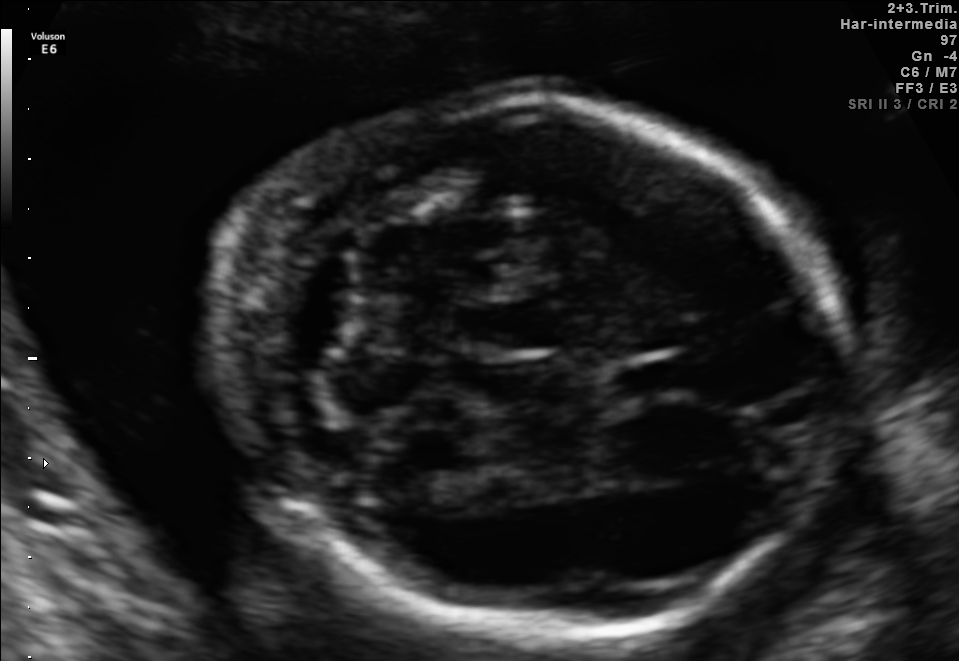
In this fetal brain, trans-cerebellum plane, give the bounding box of the cavum septum pellucidum.

[608,348,696,410]